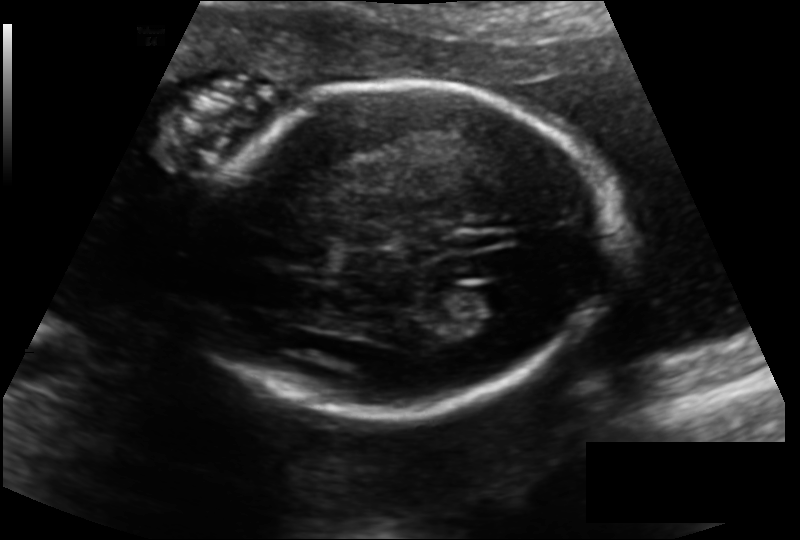
Fetal head ultrasound. Image width: 115.4 mm. Give [x1,y1,x2,y2] bounding boxes for each visible structure among: fetal head, CSP, LV.

Head: [194,82,613,416]
Lateral ventricle: [454,279,522,323]